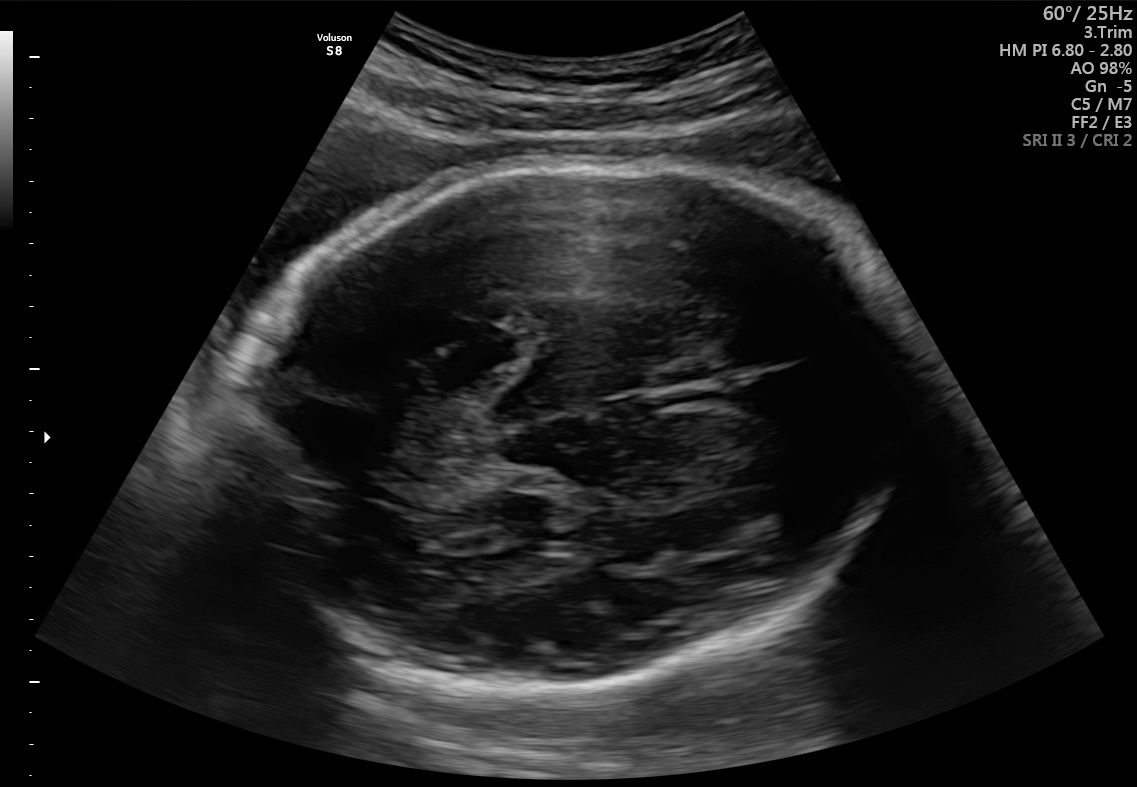
Fetal brain, trans-thalamic plane. Give [x1,y1,x2,y2] bounding boxes for each visible structure among: fetal head, CSP, LV.

Head: [243,163,894,686]